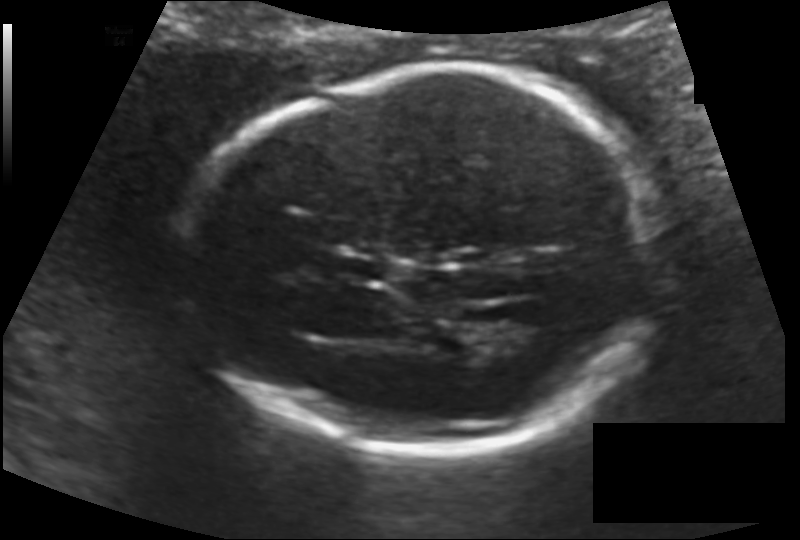
In this fetal head ultrasound, give the bounding box of the cavum septum pellucidum. Image width: 102.3 mm.

[331,251,391,286]